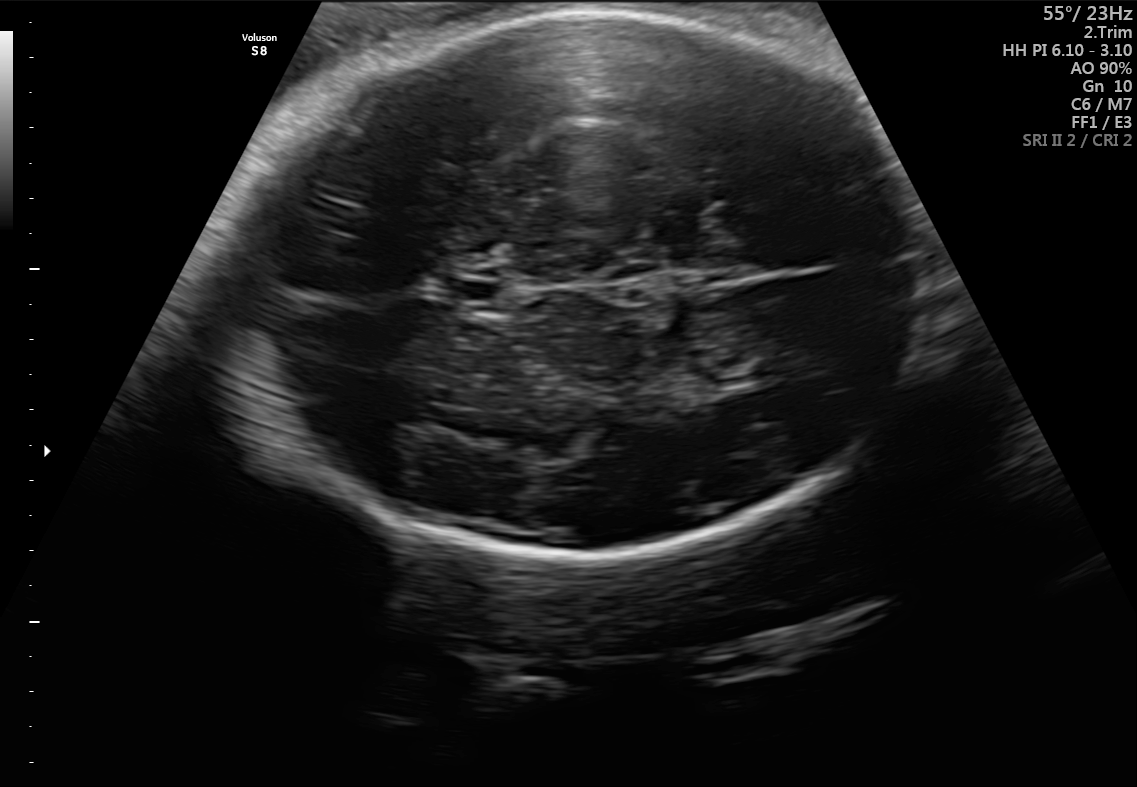
Fetal brain, trans-thalamic plane. Locate the cavum septum pellucidum.

CSP: [446,278,501,302]